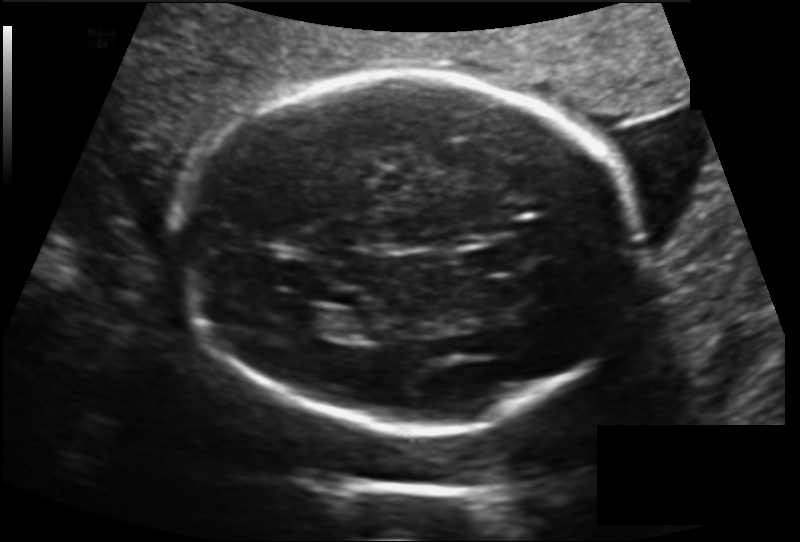
Fetal head ultrasound. Image width: 127.7 mm. Locate the lateral ventricle.

Lateral ventricle: [285,305,343,337]